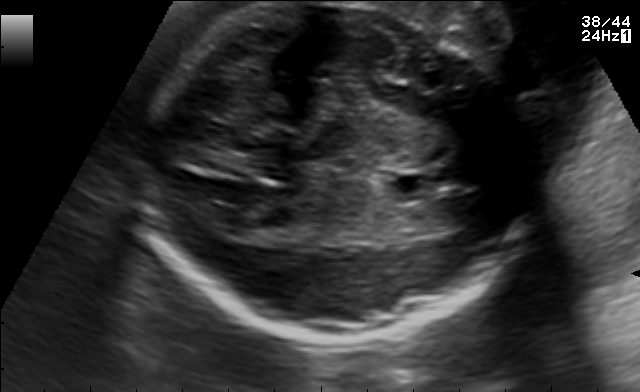
Fetal brain, trans-ventricular plane. Locate the fetal head and, if visible, the cavum septum pellucidum (CSP) and lateral ventricle (LV). Give bounding boxes as [x1,y1,x2,y2].

Head: [133,7,544,346]